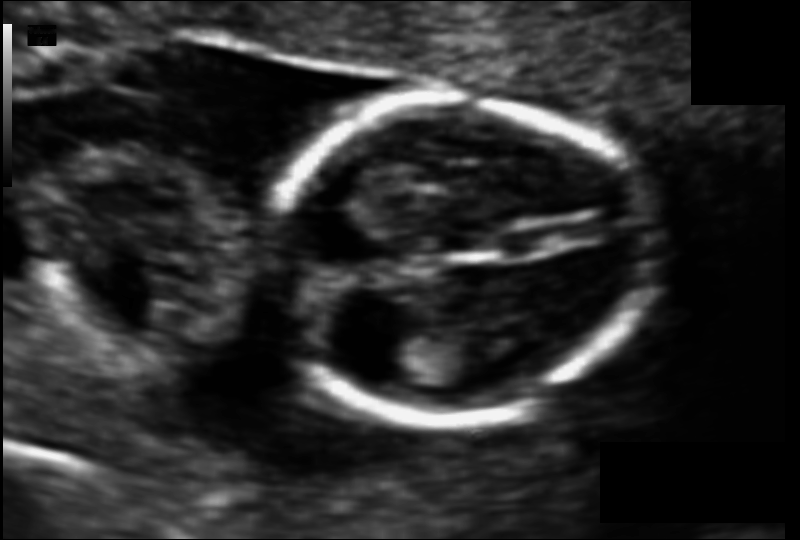
Measure the fetal head circumference shown in this ultrasound image. Image width: 66.6 mm.

Head circumference: 95.3 mm.